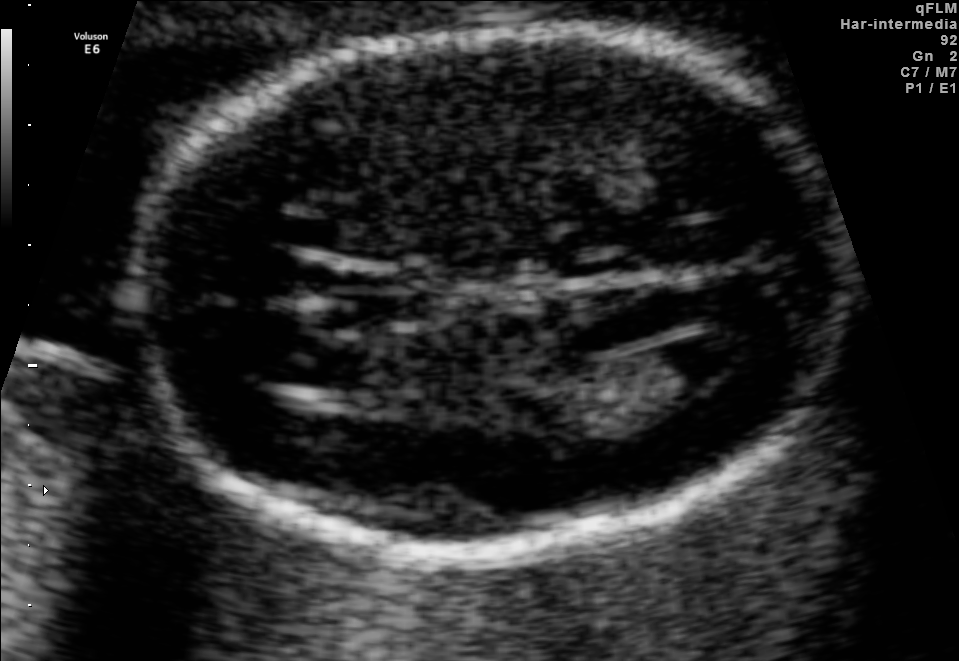
Fetal brain, trans-ventricular plane. Where is the fetal head?

Head bounding box: [131,22,840,559]